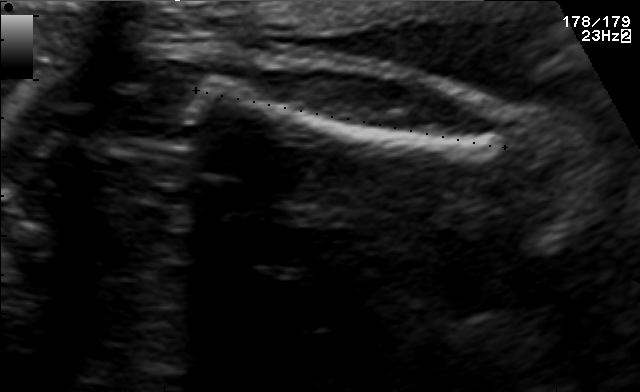
Which standard ultrasound plane is shown: fetal abdomen, fetal brain, fetal femur, fetal thorax, maternal cervix, or other? If it's fetal brain and one of the three standard brain planes (trans-thalamic, trans-cerebellum, trans-ventricular), name which.

Other